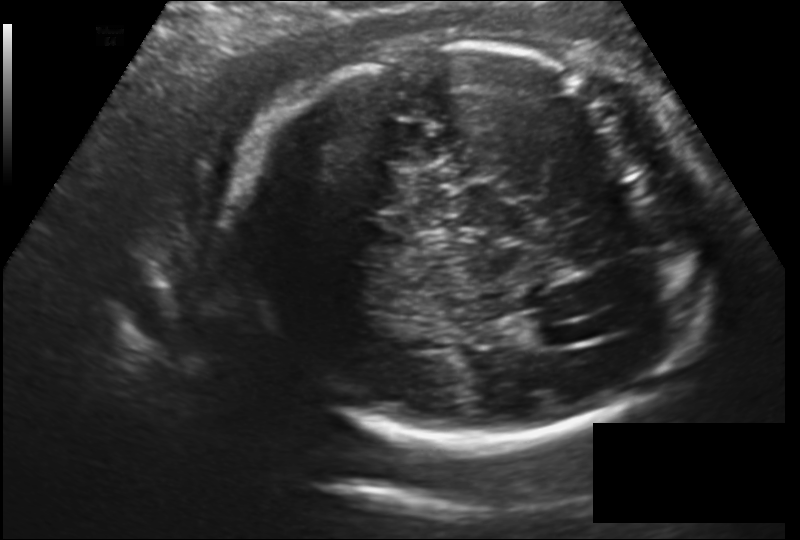
From this fetal ultrasound, estimate the head circumference (image width 142.0 mm).

Head circumference: 250.6 mm.